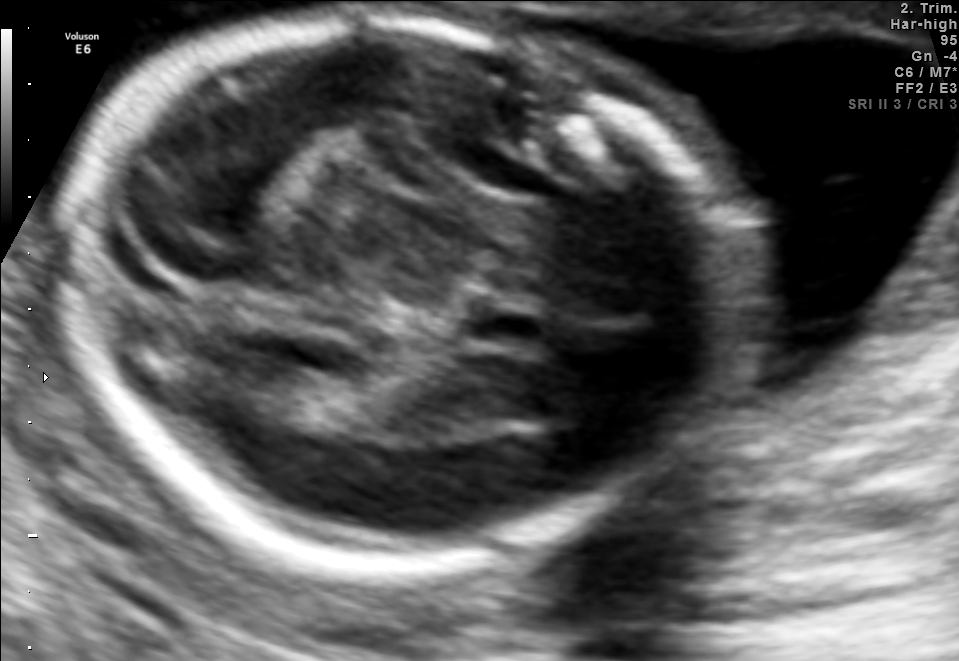
In this fetal brain, trans-thalamic plane, give the bounding box of the fetal head.

[65,17,710,570]